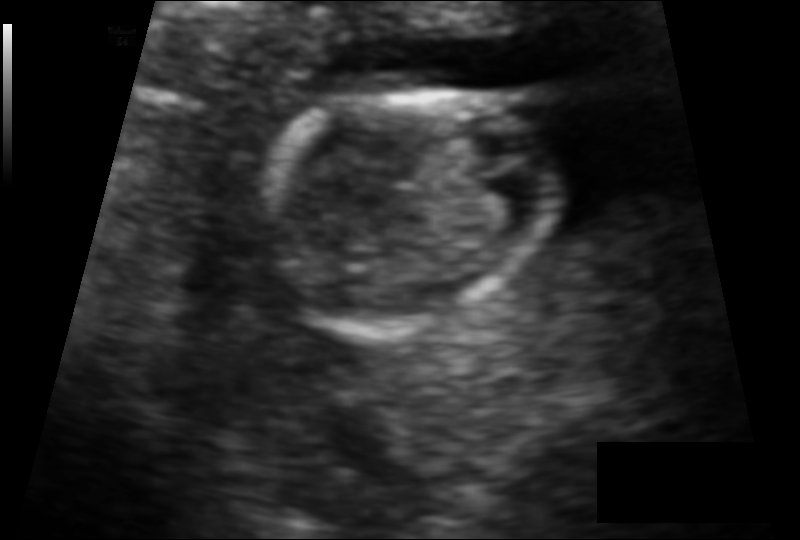
What is the fetal head circumference? Image width is 73.2 mm.

79.3 mm